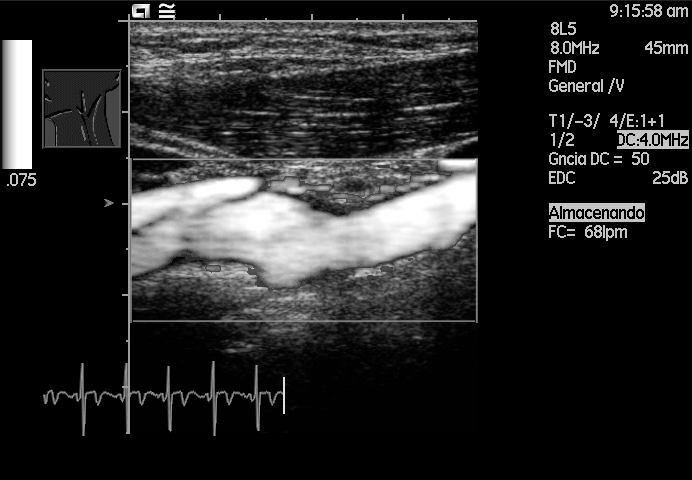
This is a 2D ultrasound frame. Does it show fetal abdomen, fetal brain, fetal femur, fetal thorax, maternal cervix, or other? If it's fetal brain and one of the three standard brain planes (trans-thalamic, trans-cerebellum, trans-ventricular), name which.

Other